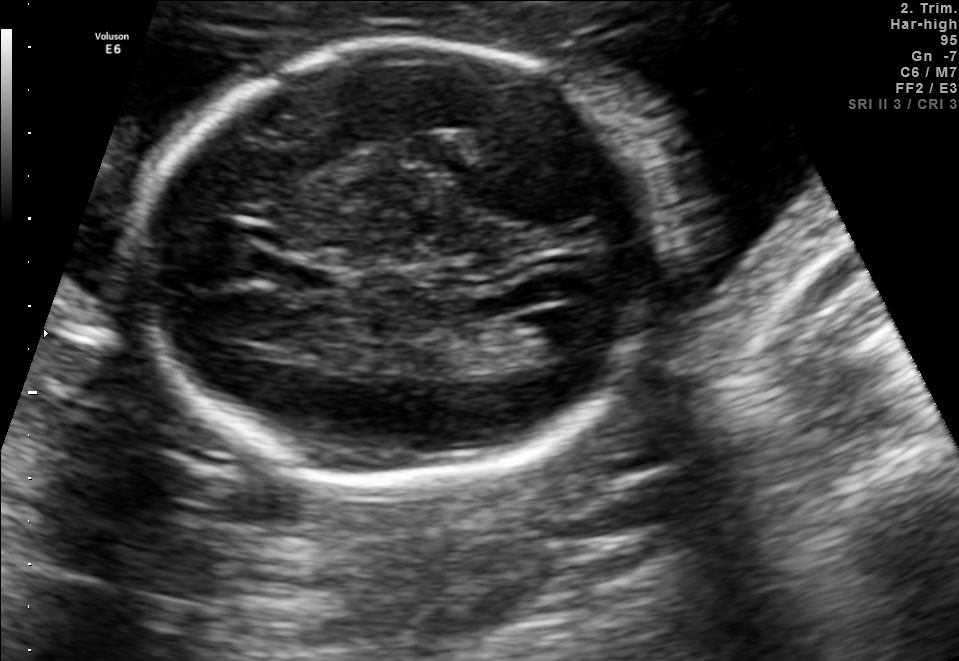
Fetal brain, trans-ventricular plane. Give [x1,y1,x2,y2] bounding boxes for each visible structure among: fetal head, CSP, LV.

Head: [122,33,687,488]
CSP: [297,270,332,289]
Lateral ventricle: [519,298,614,362]